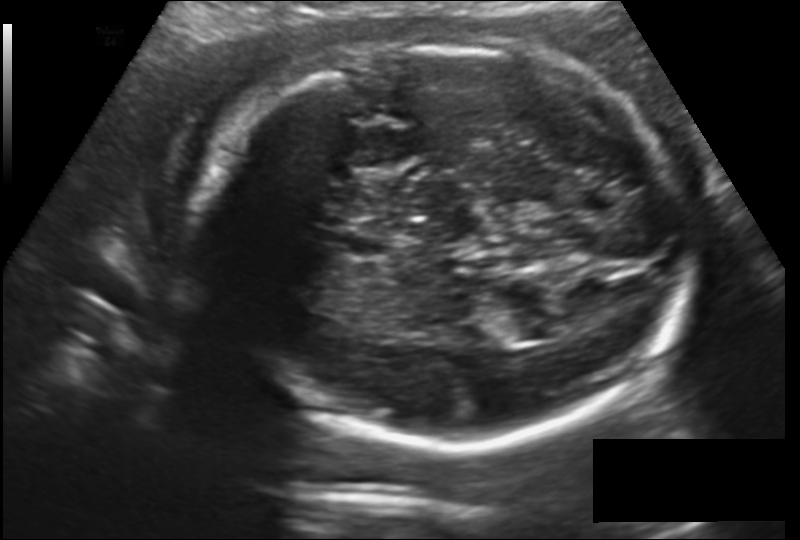
Estimate the fetal head circumference from this 2D ultrasound. Image width: 142.0 mm.

Head circumference: 257.6 mm.